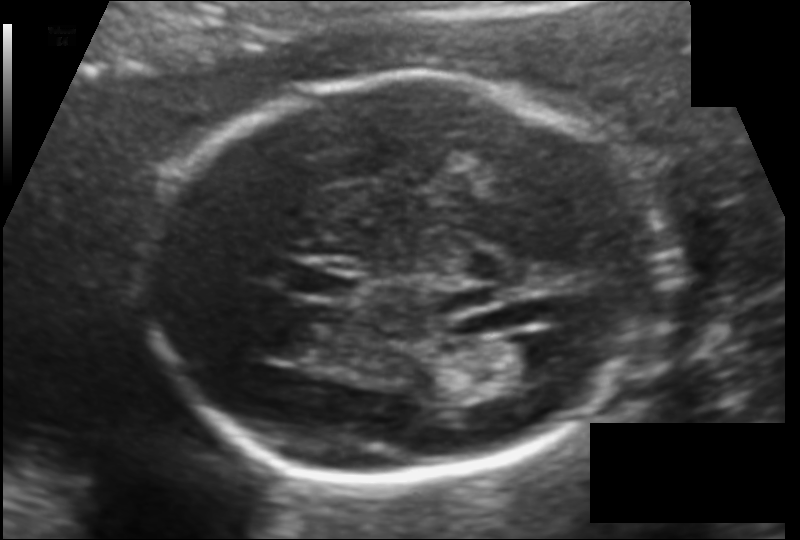
Fetal head ultrasound. Image width: 95.9 mm. Locate the fetal head.

Head: [153,74,664,481]